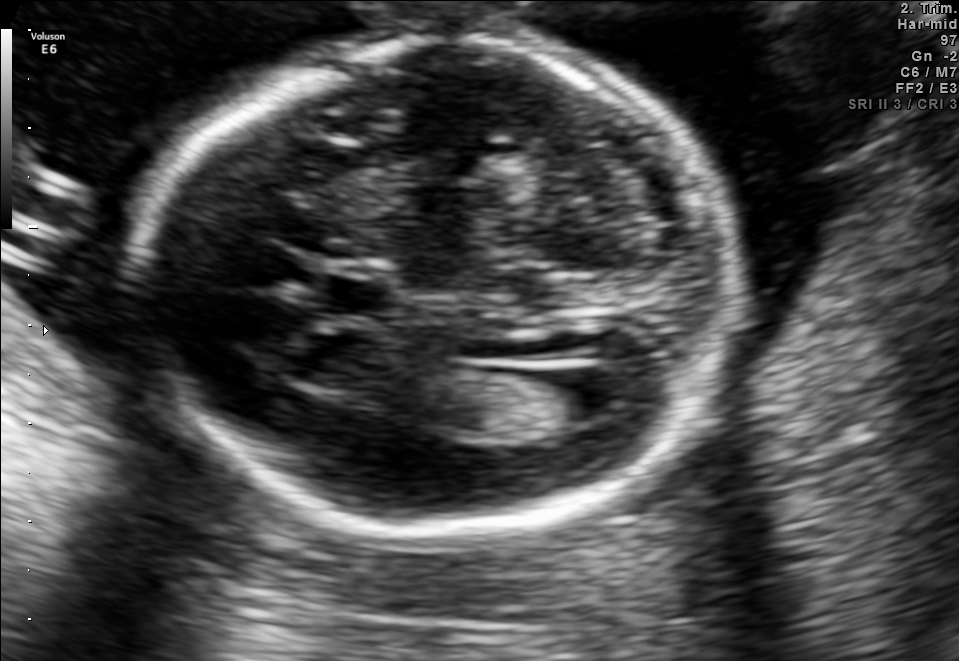
Identify the standard plane in this ultrasound image: fetal abdomen, fetal brain, fetal femur, fetal thorax, maternal cervix, or other. If it's fetal brain and one of the three standard brain planes (trans-thalamic, trans-cerebellum, trans-ventricular), name which.

Fetal brain (trans-ventricular plane)